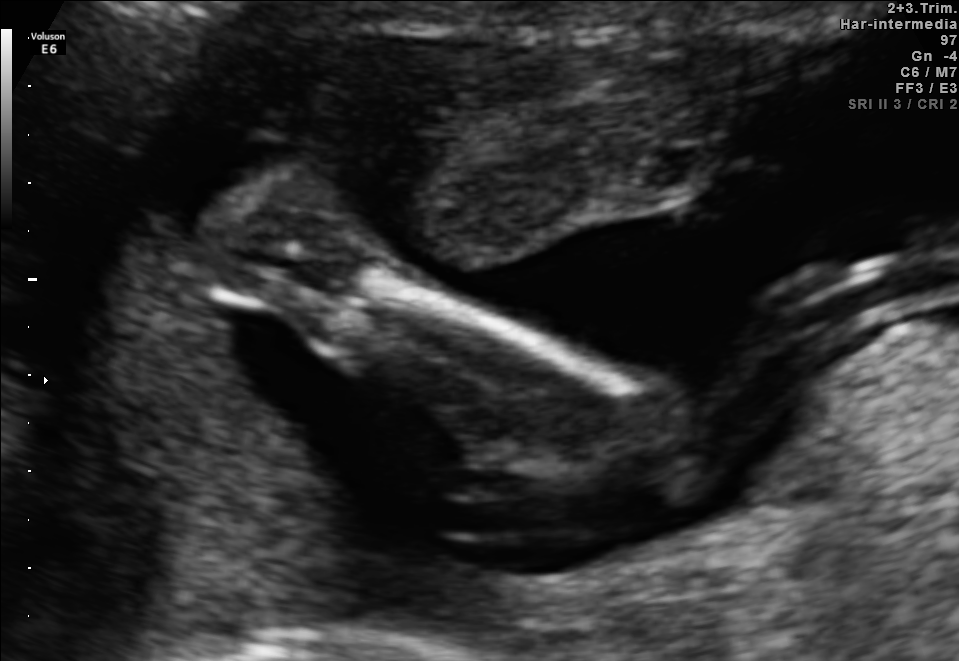
This is a 2D ultrasound frame. Does it show fetal abdomen, fetal brain, fetal femur, fetal thorax, maternal cervix, or other? If it's fetal brain and one of the three standard brain planes (trans-thalamic, trans-cerebellum, trans-ventricular), name which.

Other